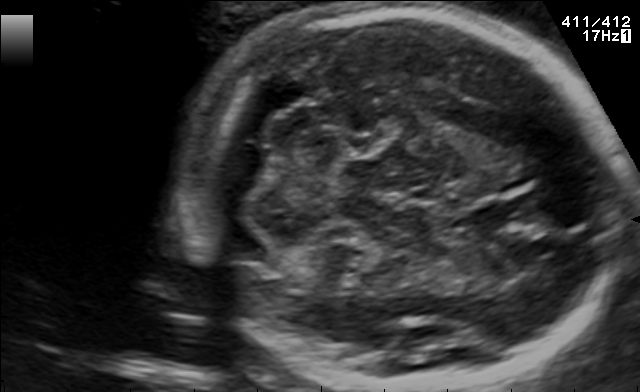
Fetal brain, trans-cerebellum plane. Locate the fetal head and, if visible, the cavum septum pellucidum (CSP) and lateral ventricle (LV). Give bounding boxes as [x1,y1,x2,y2].

Head: [191,4,619,387]
CSP: [454,195,522,244]